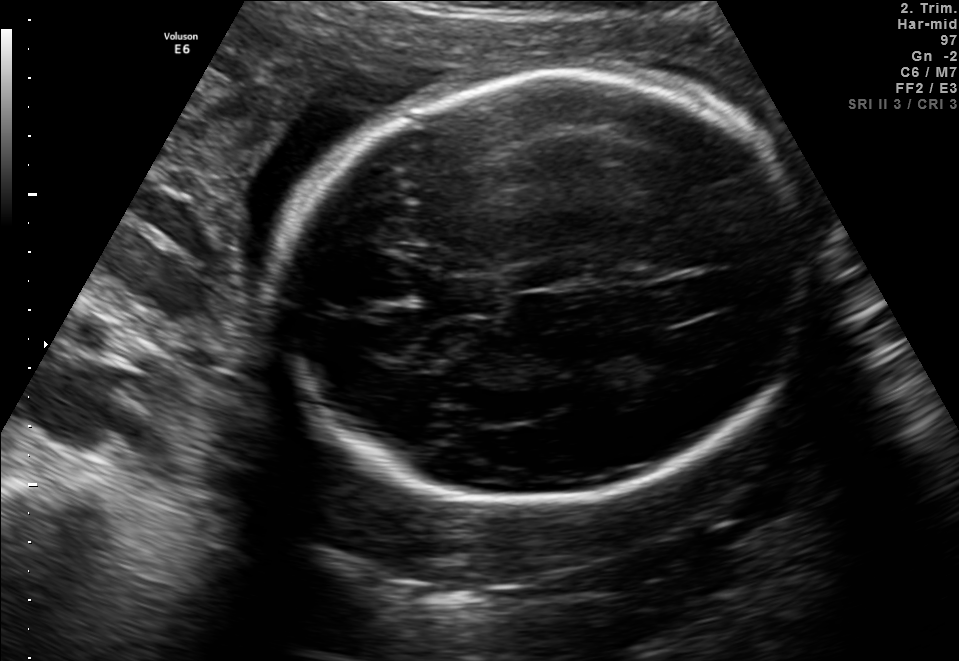
Fetal brain, trans-ventricular plane. Locate the fetal head.

Head: [263,66,822,517]